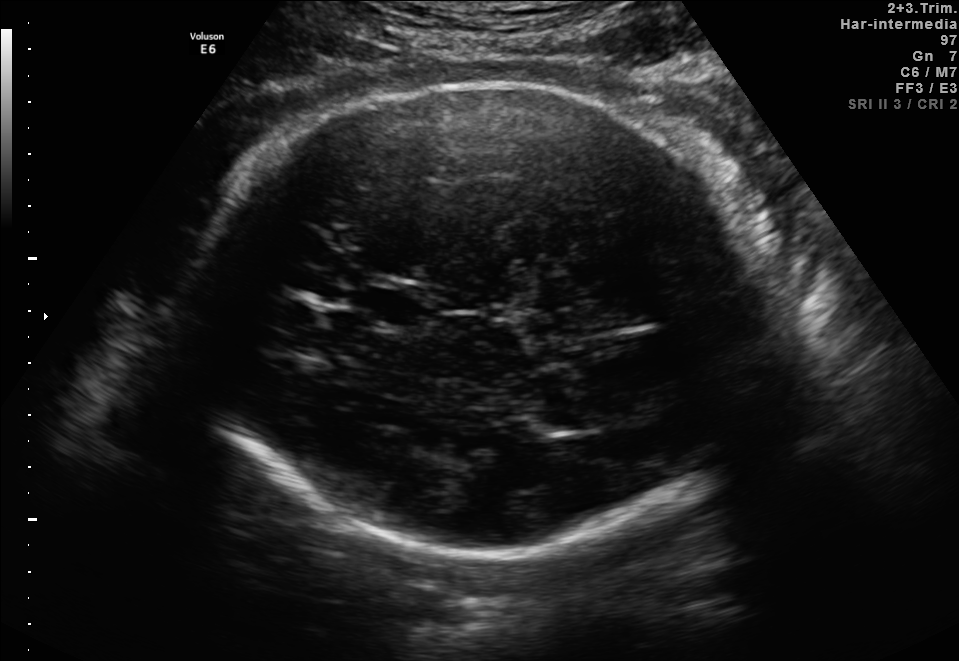
Fetal brain, trans-thalamic plane. Locate the cavum septum pellucidum.

CSP: [364,286,416,325]